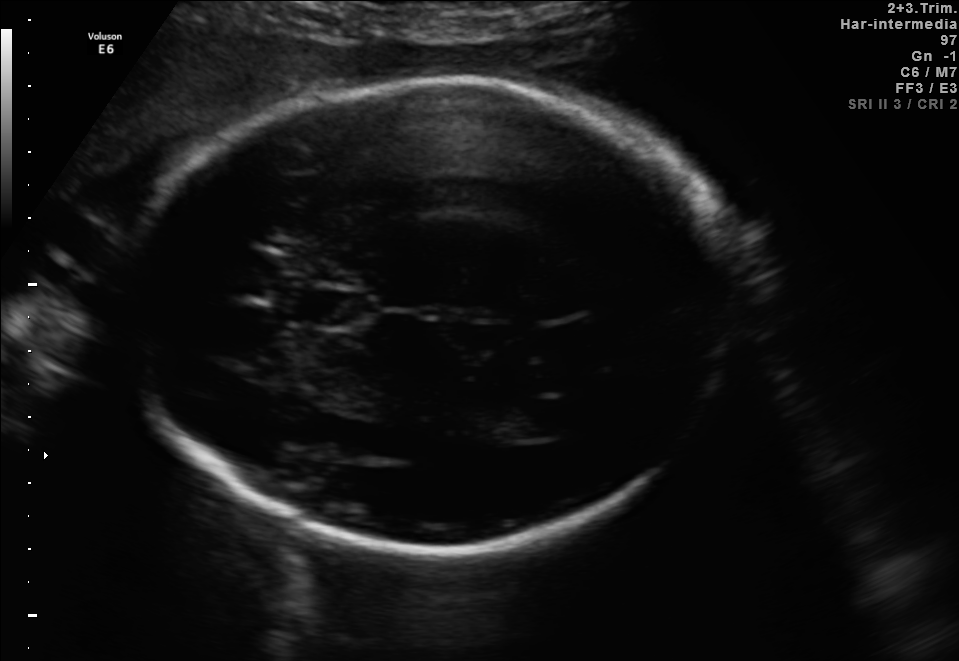
In this fetal brain, trans-thalamic plane, give the bounding box of the cavum septum pellucidum.

[312,290,369,327]